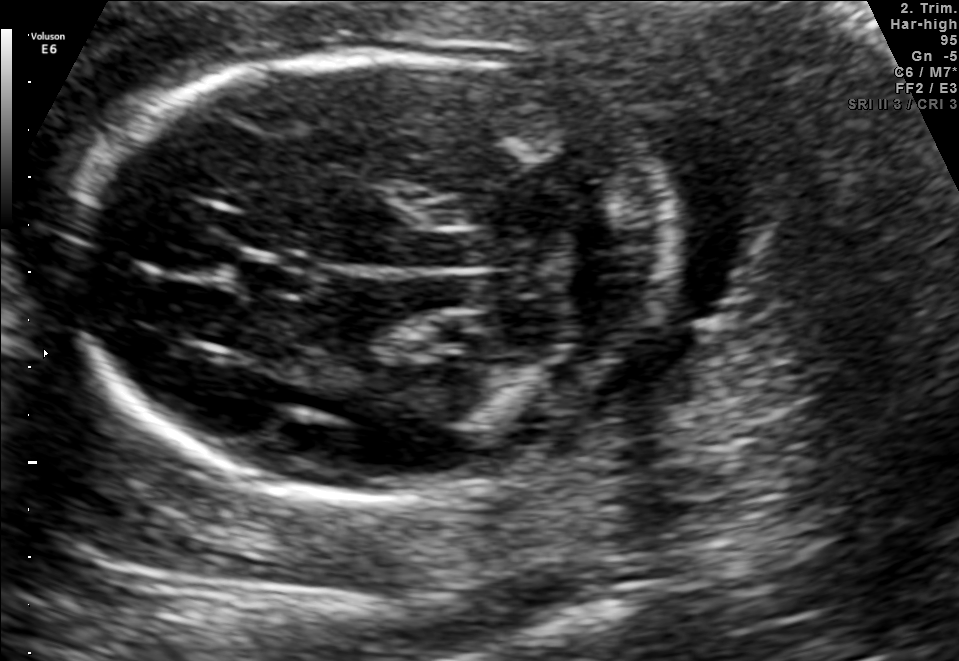
Fetal brain, trans-cerebellum plane. Locate the cavum septum pellucidum.

CSP: [236,253,312,300]